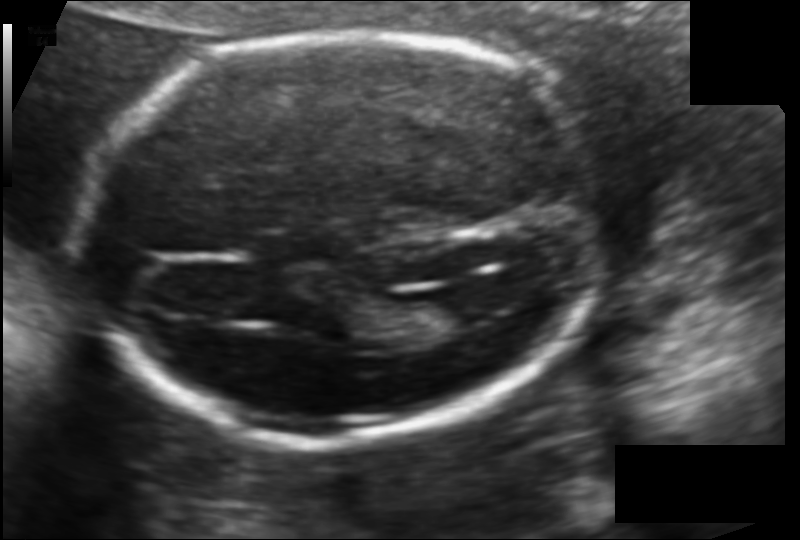
Estimate the fetal head circumference from this 2D ultrasound.

Head circumference: 180.8 mm (image width 94.7 mm).